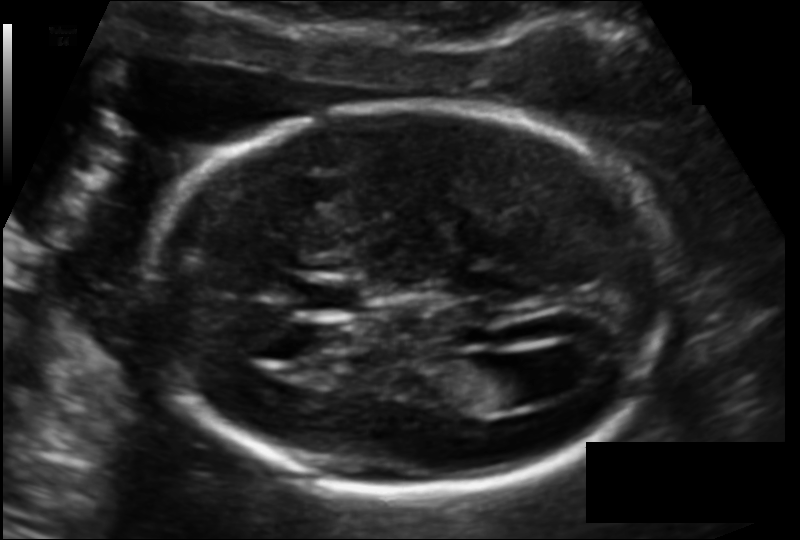
Estimate the fetal head circumference from this 2D ultrasound. Image width: 94.5 mm.

Head circumference: 171.7 mm.